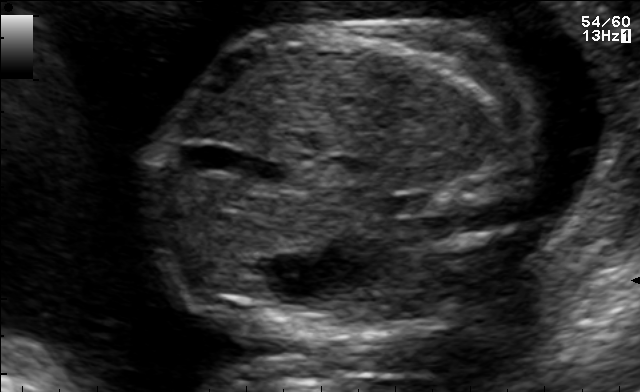
Identify the standard plane in this ultrasound image: fetal abdomen, fetal brain, fetal femur, fetal thorax, maternal cervix, or other. If it's fetal brain and one of the three standard brain planes (trans-thalamic, trans-cerebellum, trans-ventricular), name which.

Fetal abdomen